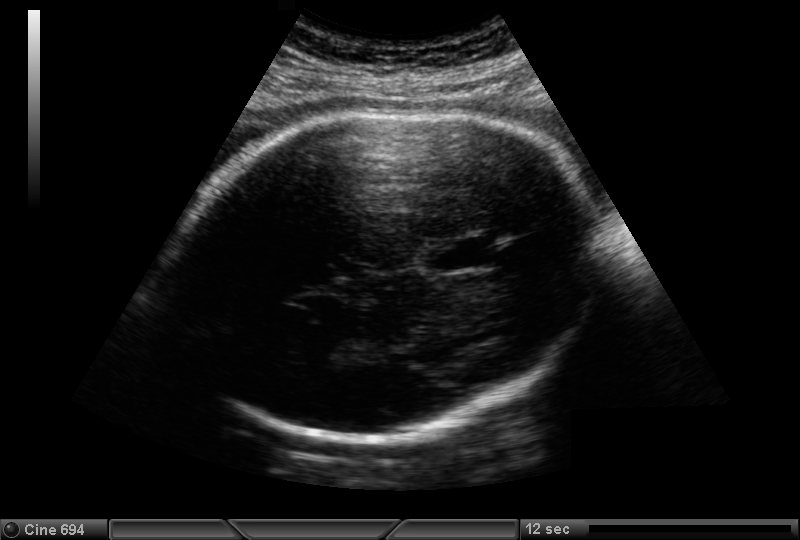
Measure the fetal head circumference shown in this ultrasound image. Image width: 176.7 mm.

Head circumference: 272.8 mm.